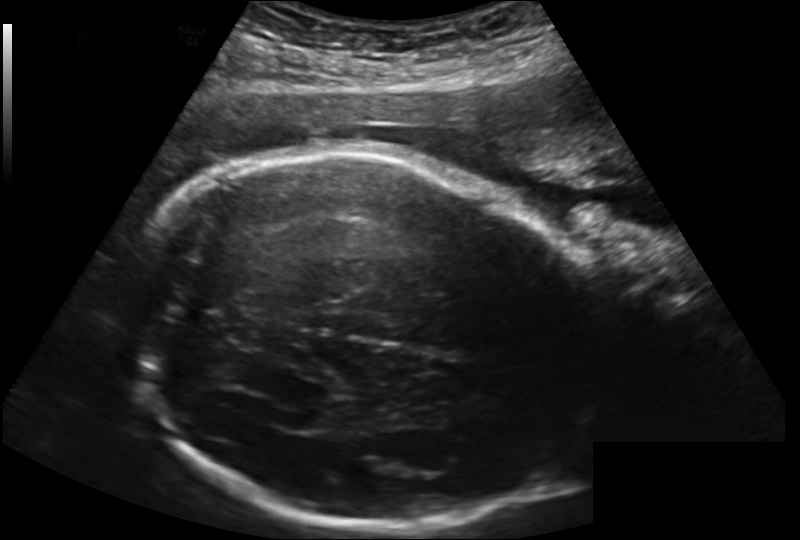
Fetal head ultrasound. Image width: 161.7 mm. Give [x1,y1,x2,y2] bounding boxes for each visible structure among: fetal head, CSP, LV.

Head: [125,150,601,529]